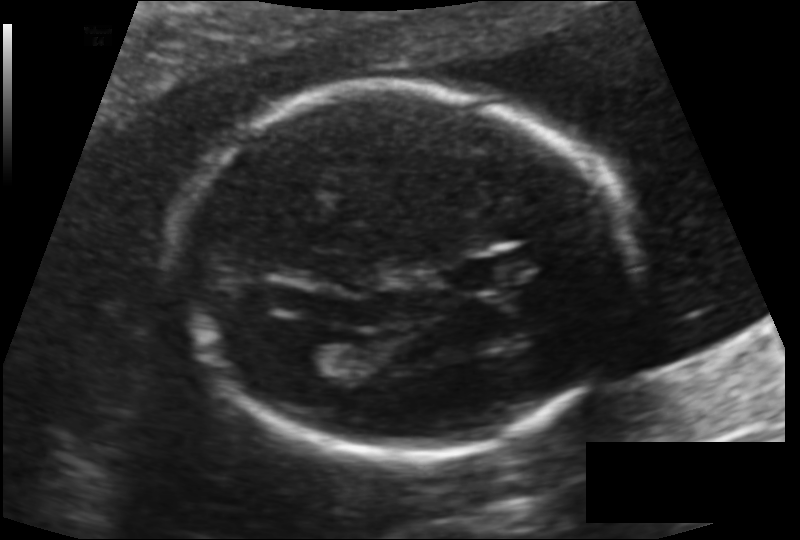
Fetal head ultrasound. Image width: 104.6 mm. Locate the lateral ventricle.

Lateral ventricle: [298,343,359,379]